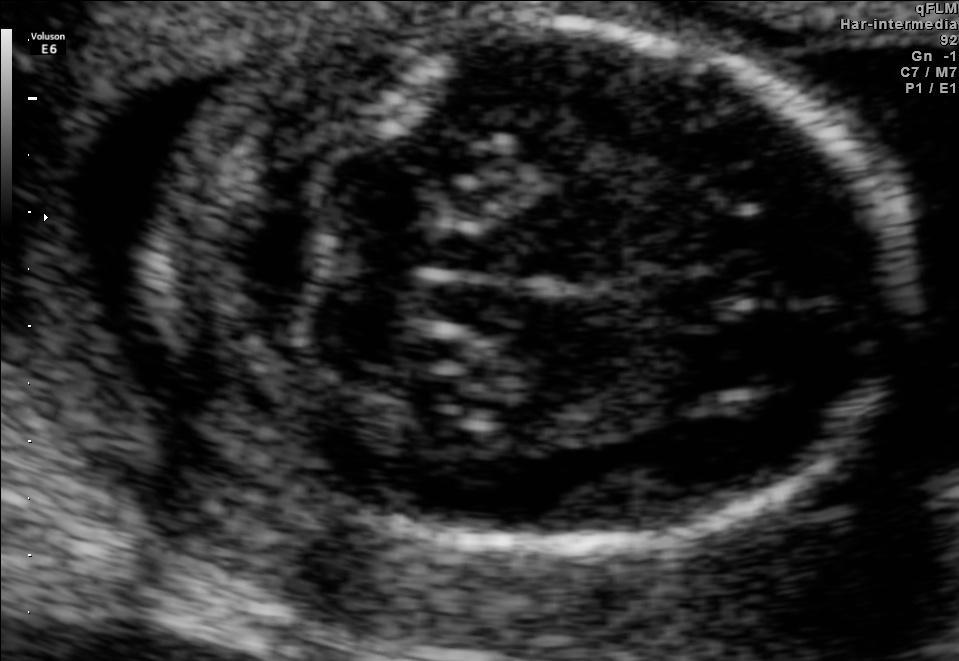
Fetal brain, trans-cerebellum plane. Locate the cavum septum pellucidum.

CSP: [642,272,732,327]